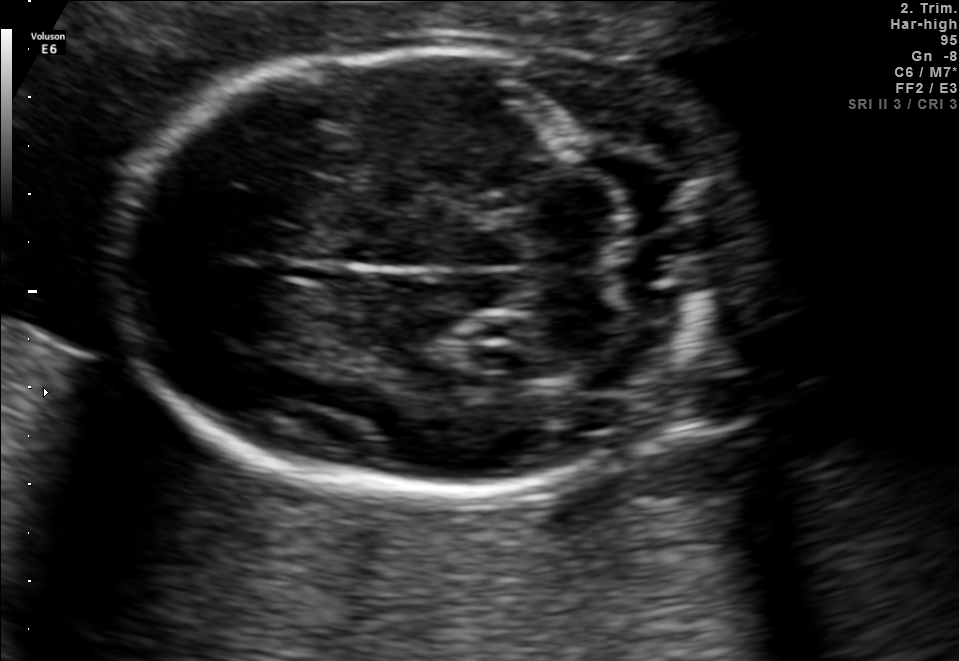
In this fetal brain, trans-cerebellum plane, give the bounding box of the fetal head.

[111,50,752,491]